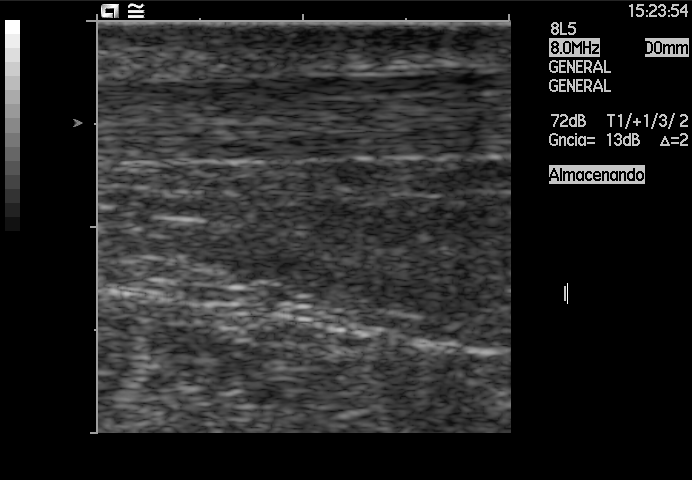
Which standard ultrasound plane is shown: fetal abdomen, fetal brain, fetal femur, fetal thorax, maternal cervix, or other? If it's fetal brain and one of the three standard brain planes (trans-thalamic, trans-cerebellum, trans-ventricular), name which.

Other